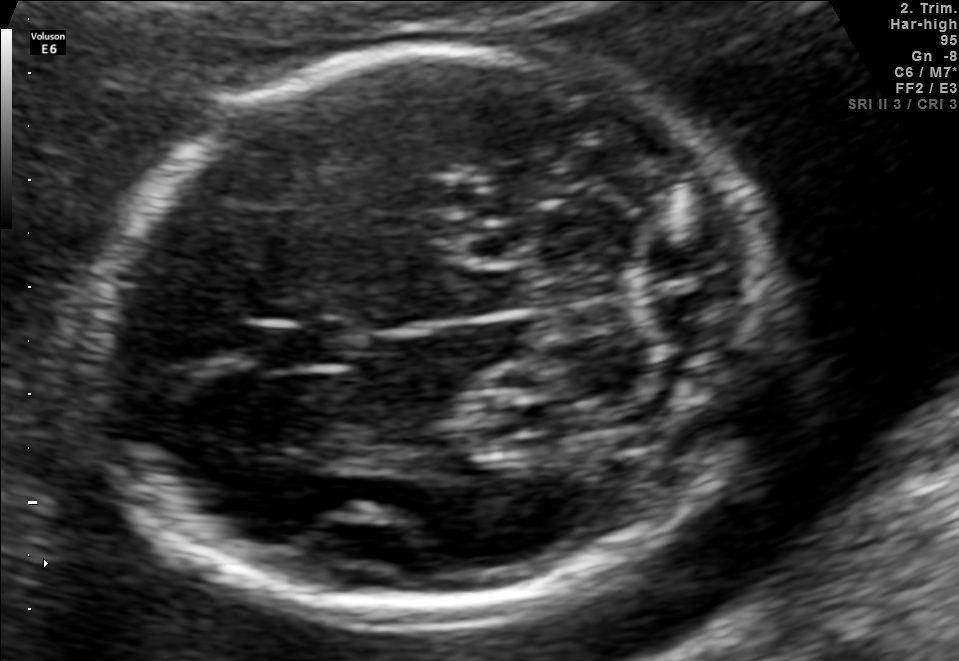
In this fetal brain, trans-cerebellum plane, give the bounding box of the cavum septum pellucidum.

[253,320,354,370]